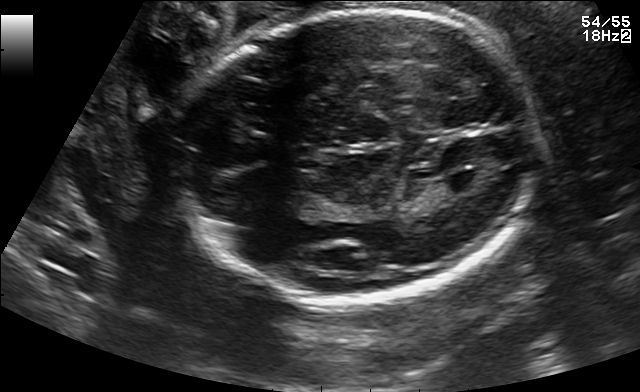
Fetal brain, trans-ventricular plane. Give [x1,y1,x2,y2] bounding boxes for each visible structure among: fetal head, CSP, LV.

Head: [168,5,549,307]